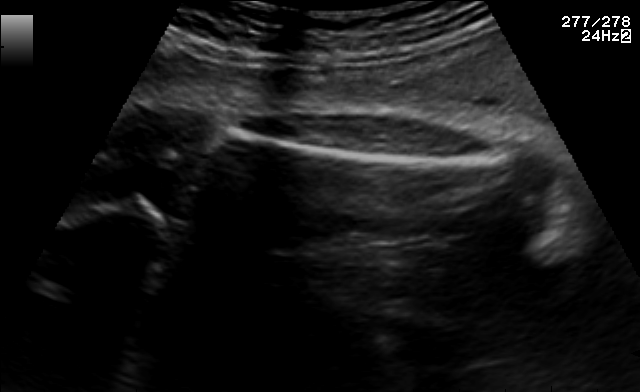
This is a 2D ultrasound frame. Does it show fetal abdomen, fetal brain, fetal femur, fetal thorax, maternal cervix, or other? If it's fetal brain and one of the three standard brain planes (trans-thalamic, trans-cerebellum, trans-ventricular), name which.

Fetal femur